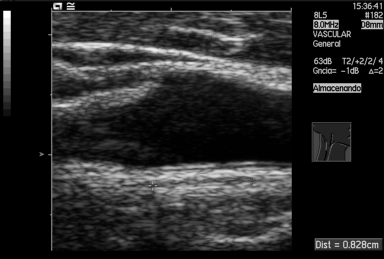
Which standard ultrasound plane is shown: fetal abdomen, fetal brain, fetal femur, fetal thorax, maternal cervix, or other? If it's fetal brain and one of the three standard brain planes (trans-thalamic, trans-cerebellum, trans-ventricular), name which.

Other